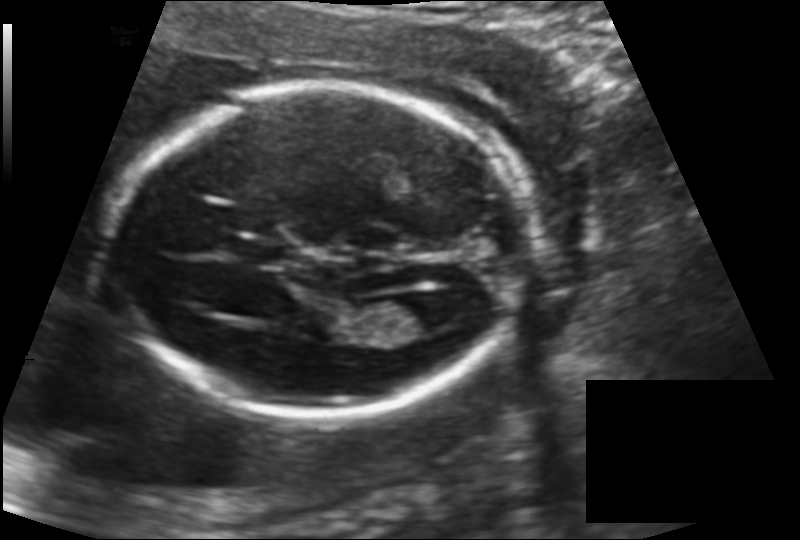
Fetal head ultrasound. Image width: 113.5 mm. Locate the fetal head and, if visible, the cavum septum pellucidum (CSP) and lateral ventricle (LV). Give bounding boxes as [x1,y1,x2,y2].

Head: [118,85,517,413]
CSP: [230,234,288,269]
Lateral ventricle: [382,288,454,337]